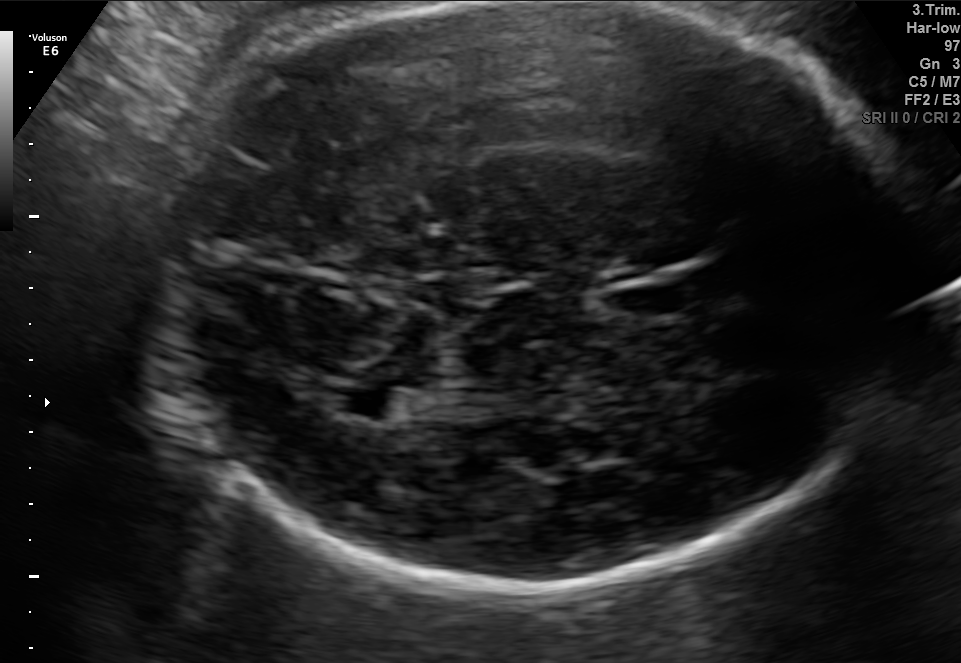
Fetal brain, trans-thalamic plane. Locate the fetal head.

Head: [167,2,912,591]